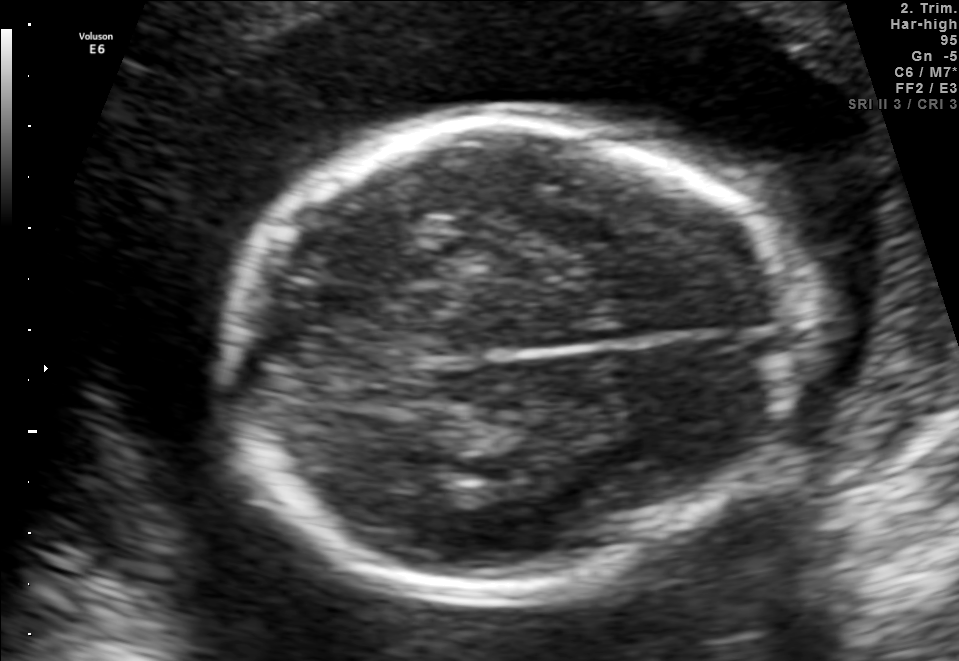
In this fetal brain, trans-thalamic plane, give bounding boxes for the head outline, cavum septum pellucidum (CSP), and lateral ventricle (LV), where visible.

Head: [218,118,803,595]